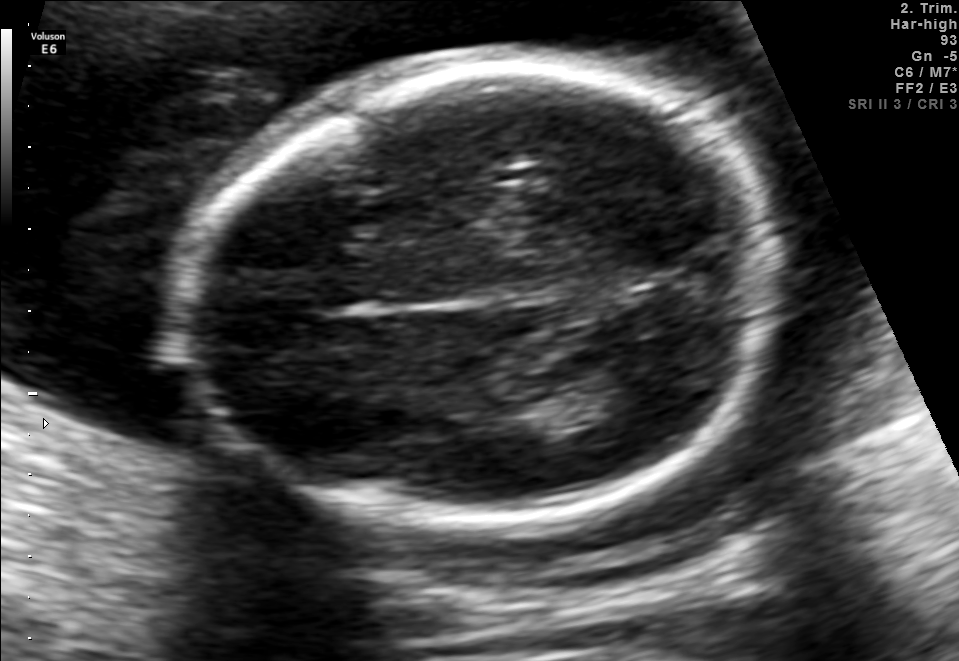
In this fetal brain, trans-thalamic plane, give the bounding box of the fetal head.

[183,64,782,521]